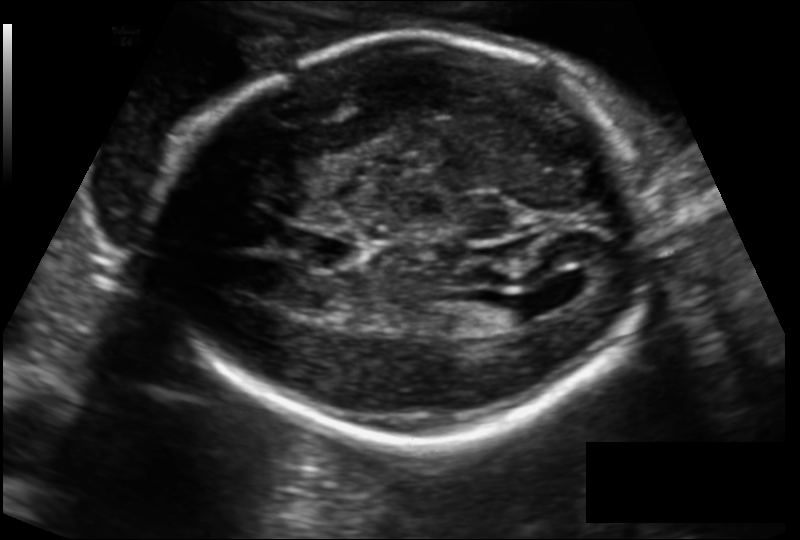
What is the fetal head circumference? Image width is 119.5 mm.

216.8 mm